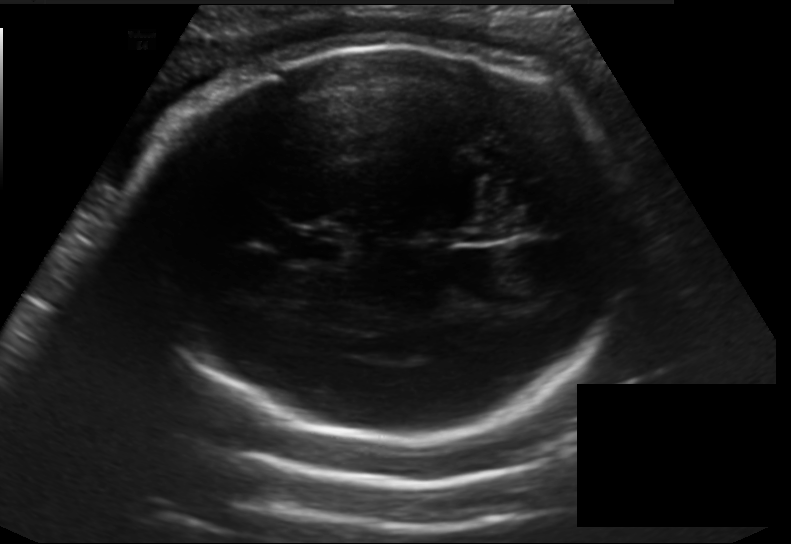
In this fetal head ultrasound, give bounding boxes for the head outline, cavum septum pellucidum (CSP), and lateral ventricle (LV), where visible. Image width: 156.8 mm.

Head: [135,41,629,444]
CSP: [285,223,350,269]